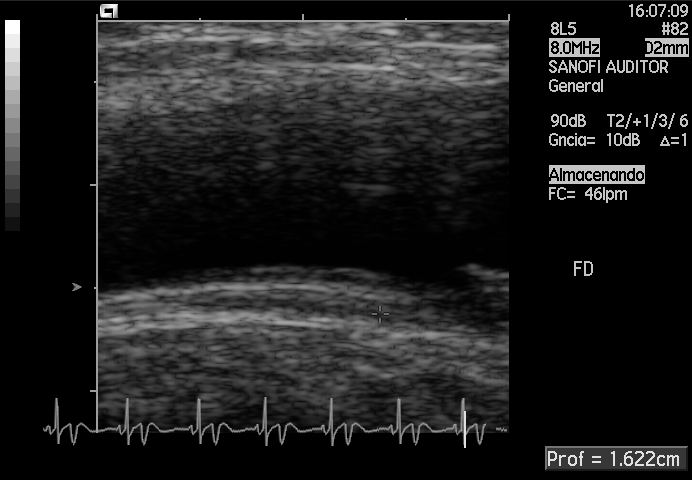
Classify this ultrasound image as one of these — fetal abdomen, fetal brain, fetal femur, fetal thorax, maternal cervix, or other. If it's fetal brain and one of the three standard brain planes (trans-thalamic, trans-cerebellum, trans-ventricular), name which.

Other